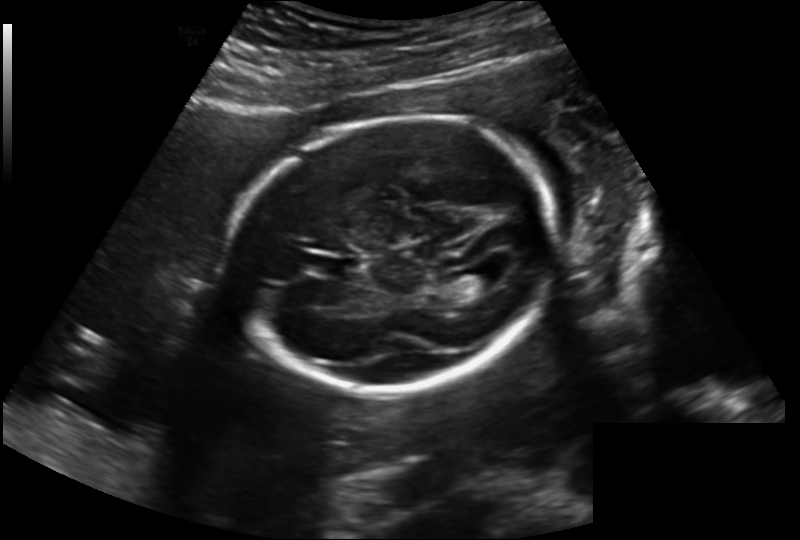
Fetal head ultrasound. Image width: 161.6 mm. Locate the fetal head.

Head: [226,117,557,392]